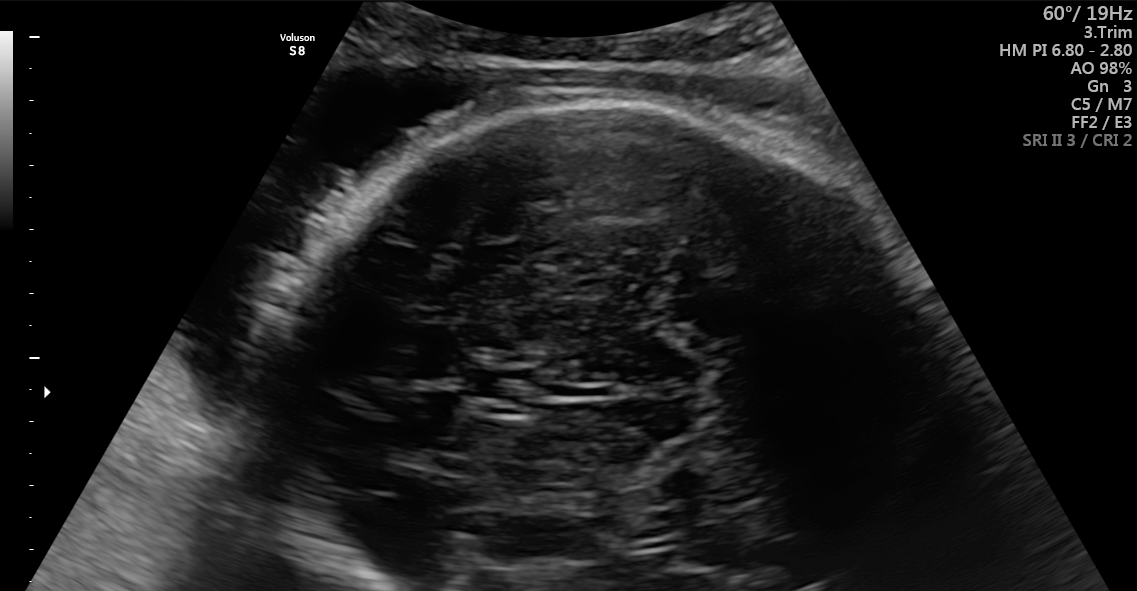
Identify the standard plane in this ultrasound image: fetal abdomen, fetal brain, fetal femur, fetal thorax, maternal cervix, or other. If it's fetal brain and one of the three standard brain planes (trans-thalamic, trans-cerebellum, trans-ventricular), name which.

Fetal brain